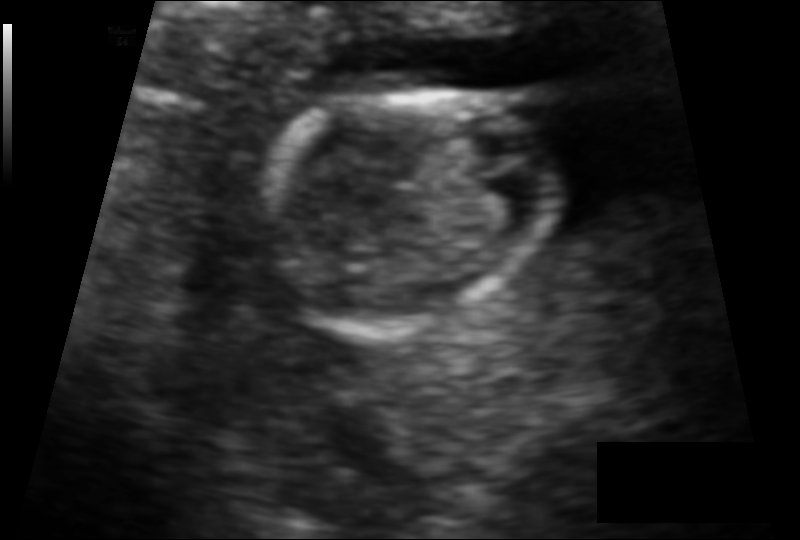
In this fetal head ultrasound, give bounding boxes for the head outline, cavum septum pellucidum (CSP), and lateral ventricle (LV), where visible. Image width: 73.2 mm.

Head: [254,91,559,325]